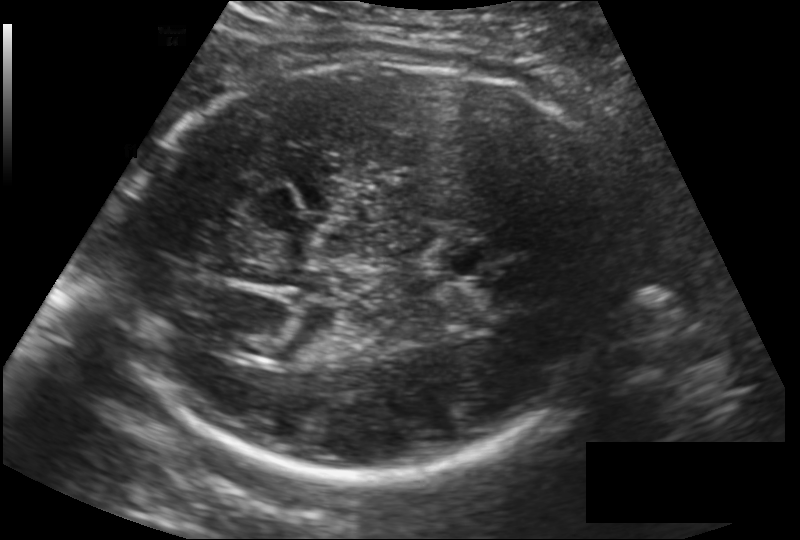
Fetal head ultrasound. Image width: 148.6 mm. Locate the fetal head.

Head: [113,64,634,473]